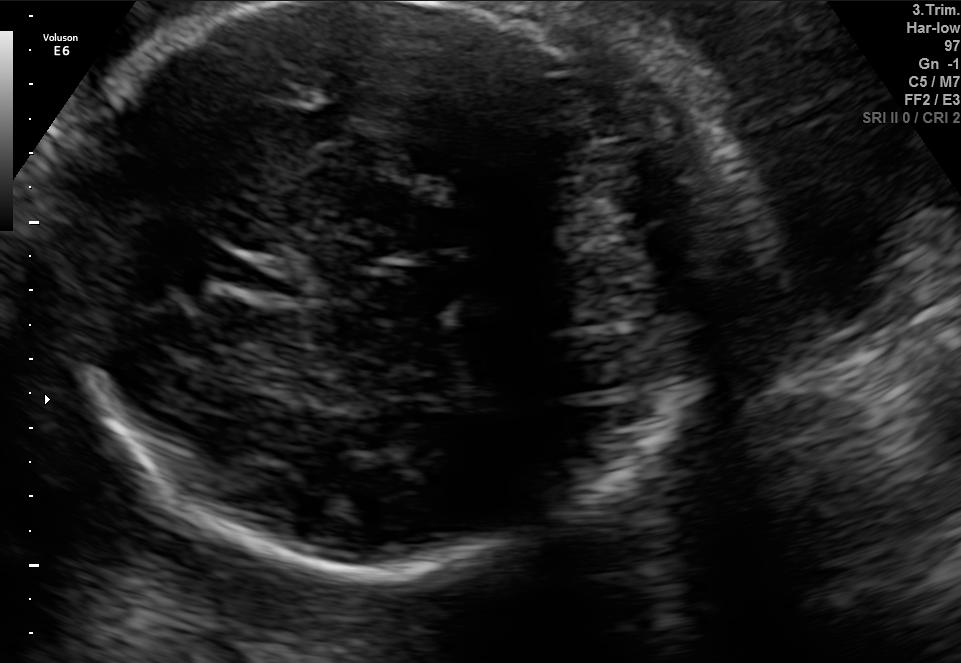
Fetal brain, trans-cerebellum plane. Locate the fetal head.

Head: [57,4,687,567]